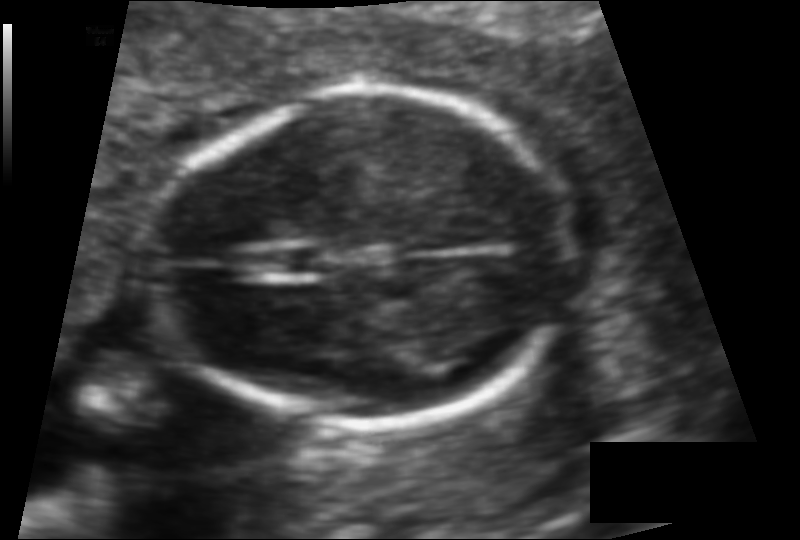
What is the fetal head circumference? Image width is 75.5 mm.

120.3 mm